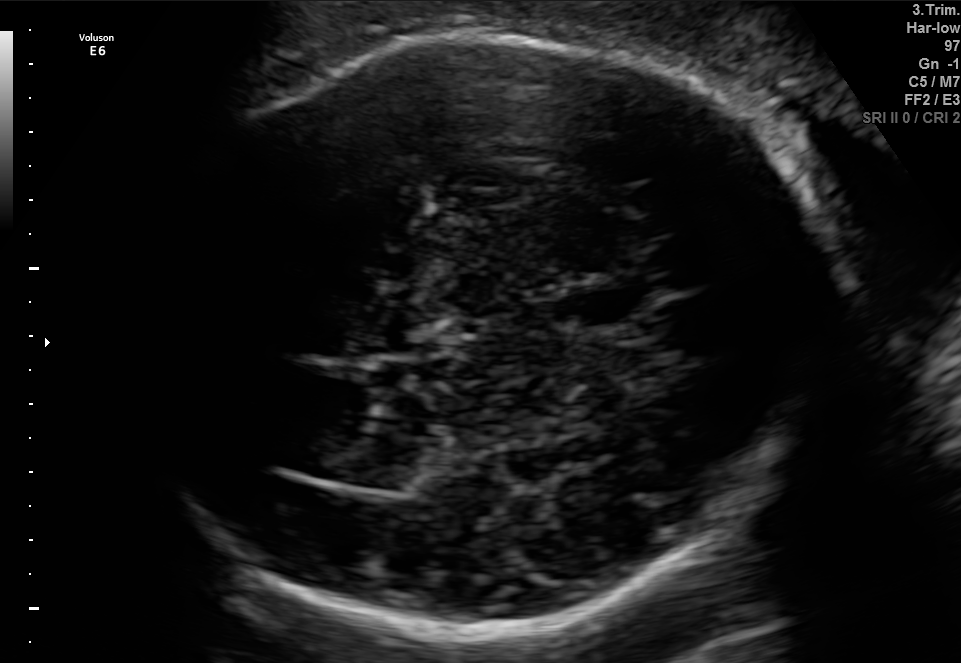
Fetal brain, trans-thalamic plane. Give [x1,y1,x2,y2] bounding boxes for each visible structure among: fetal head, CSP, LV.

Head: [140,33,831,634]
CSP: [549,273,655,336]
Lateral ventricle: [294,403,427,499]